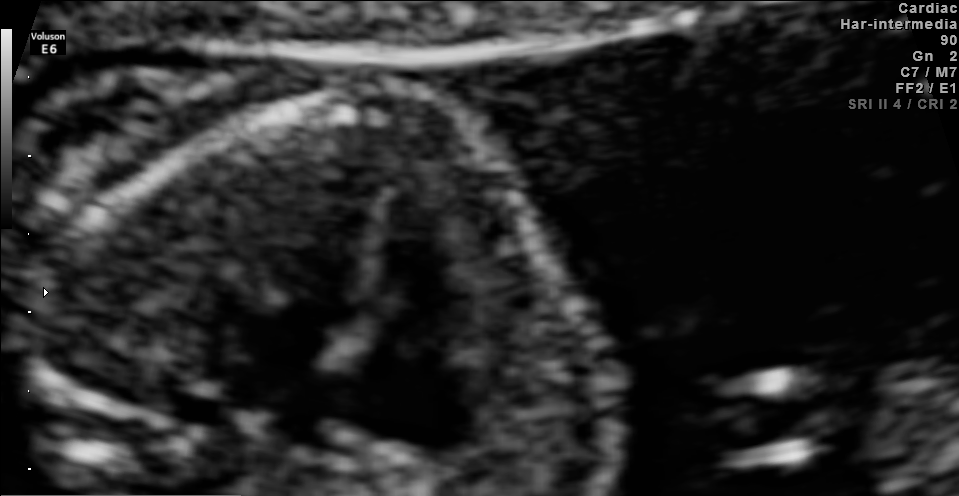
This is a 2D ultrasound frame. Does it show fetal abdomen, fetal brain, fetal femur, fetal thorax, maternal cervix, or other? If it's fetal brain and one of the three standard brain planes (trans-thalamic, trans-cerebellum, trans-ventricular), name which.

Fetal thorax